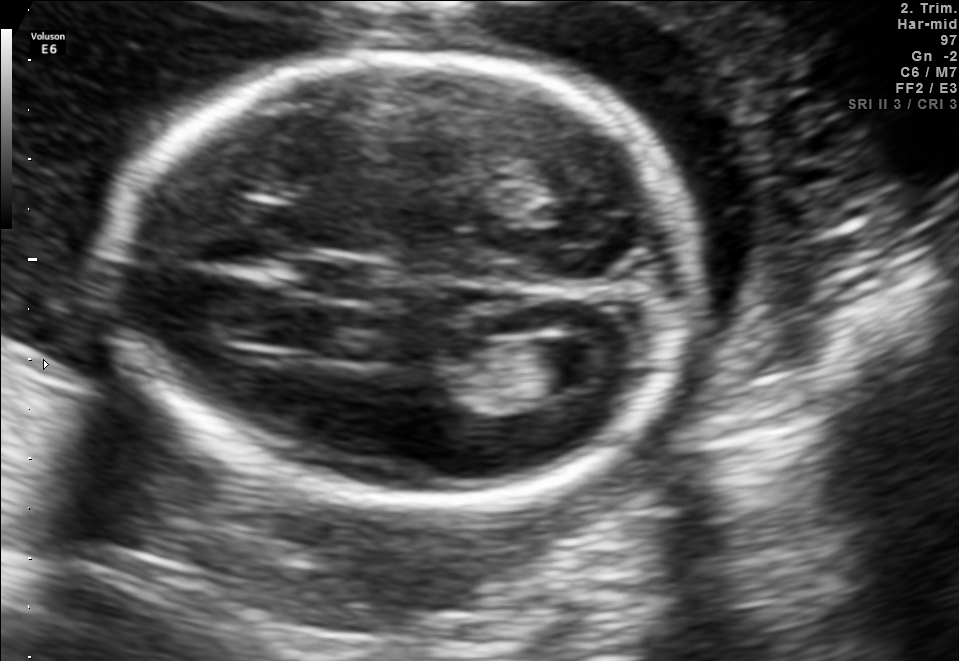
Fetal brain, trans-ventricular plane. Locate the lateral ventricle.

Lateral ventricle: [538,334,619,389]